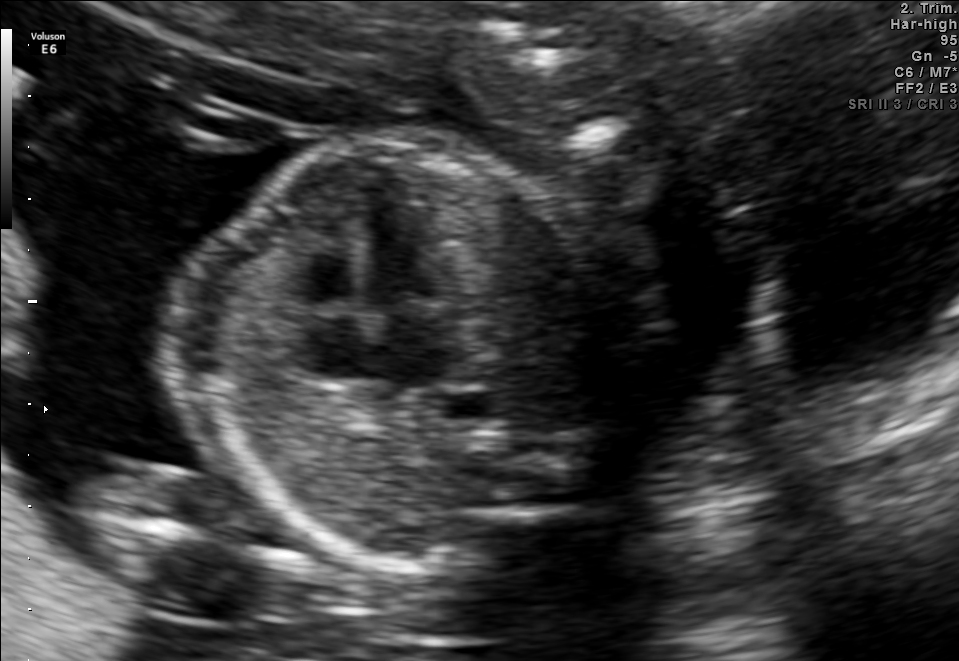
Which standard ultrasound plane is shown: fetal abdomen, fetal brain, fetal femur, fetal thorax, maternal cervix, or other? If it's fetal brain and one of the three standard brain planes (trans-thalamic, trans-cerebellum, trans-ventricular), name which.

Fetal thorax